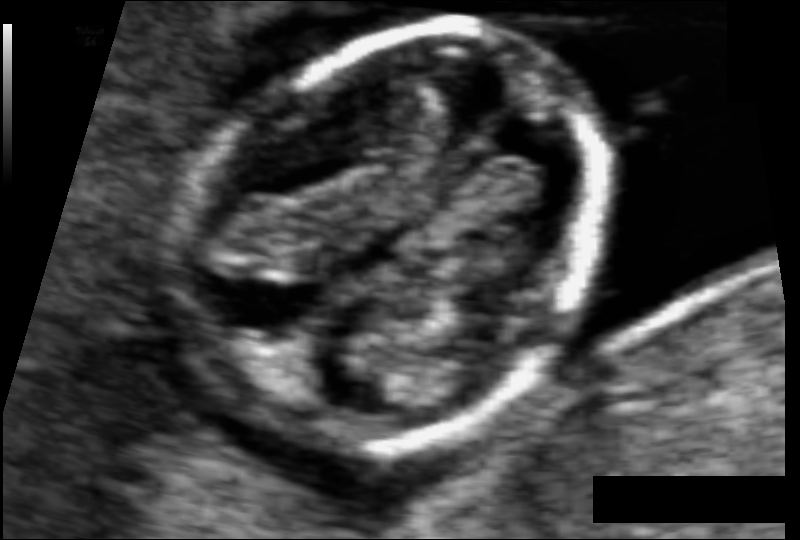
Measure the fetal head circumference shown in this ultrasound image. Image width: 47.6 mm.

Head circumference: 82.9 mm.